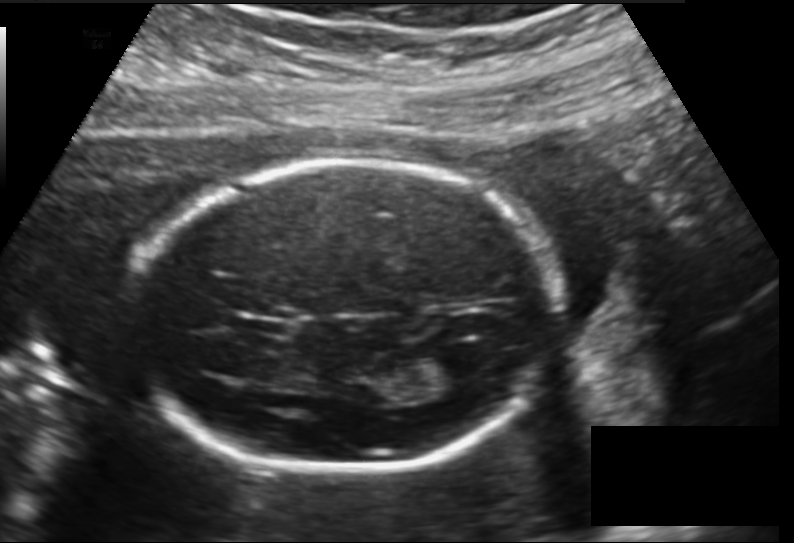
Fetal head ultrasound. Image width: 124.7 mm. Locate the fetal head.

Head: [130,160,556,472]